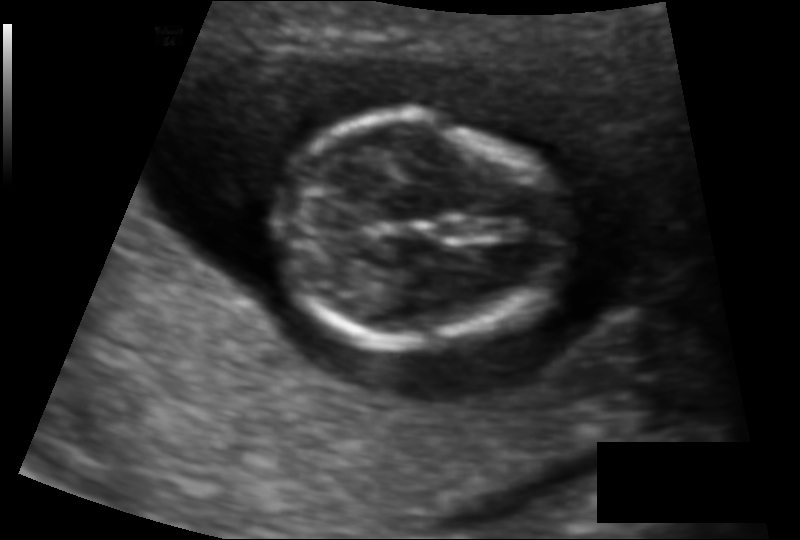
From this fetal ultrasound, estimate the head circumference (image width 76.6 mm).

Head circumference: 82.3 mm.